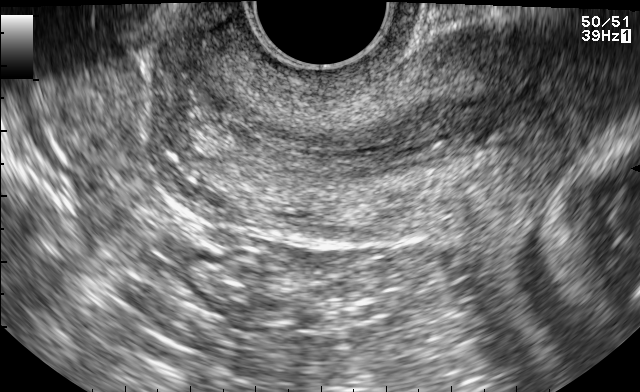
Classify this ultrasound image as one of these — fetal abdomen, fetal brain, fetal femur, fetal thorax, maternal cervix, or other. If it's fetal brain and one of the three standard brain planes (trans-thalamic, trans-cerebellum, trans-ventricular), name which.

Maternal cervix